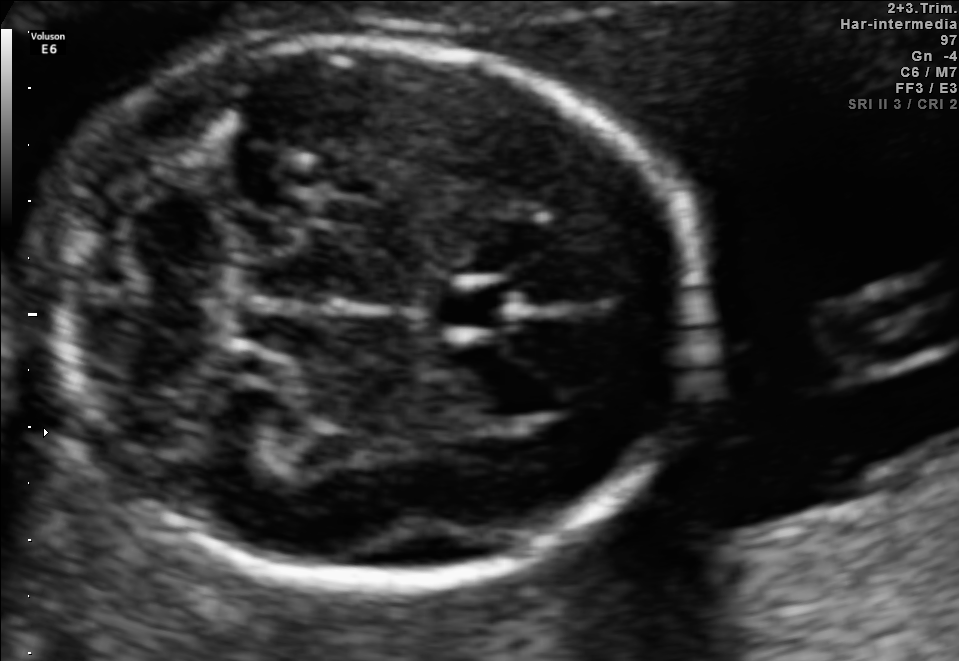
In this fetal brain, trans-cerebellum plane, give the bounding box of the fetal head.

[38,39,701,588]